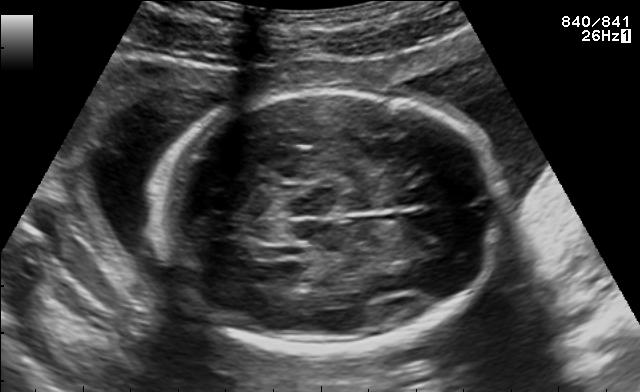
Fetal brain, trans-thalamic plane. Locate the fetal head and, if visible, the cavum septum pellucidum (CSP) and lateral ventricle (LV). Give bounding boxes as [x1,y1,x2,y2].

Head: [152,90,507,353]